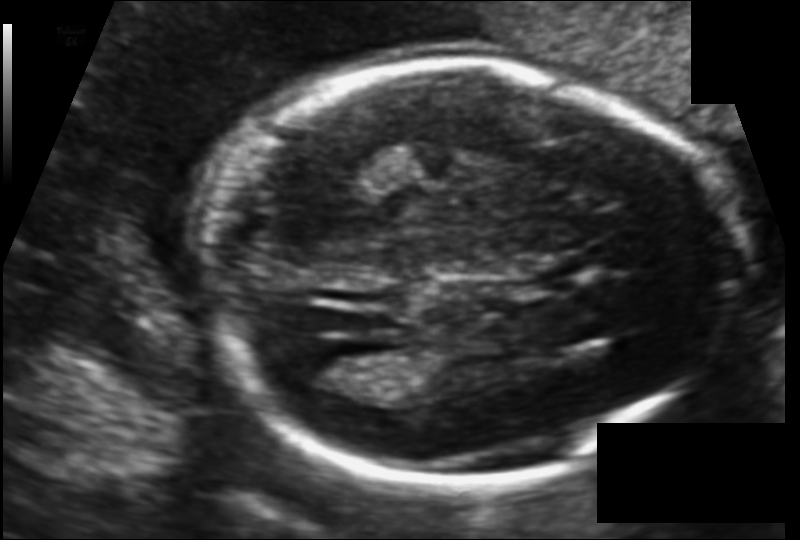
What is the fetal head circumference? Image width is 93.1 mm.

177.9 mm